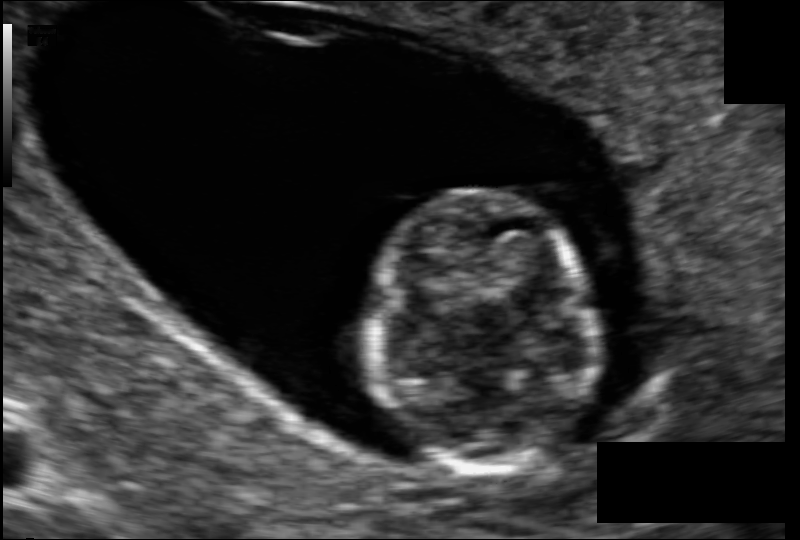
Measure the fetal head circumference shown in this ultrasound image. Image width: 73.7 mm.

Head circumference: 76.0 mm.